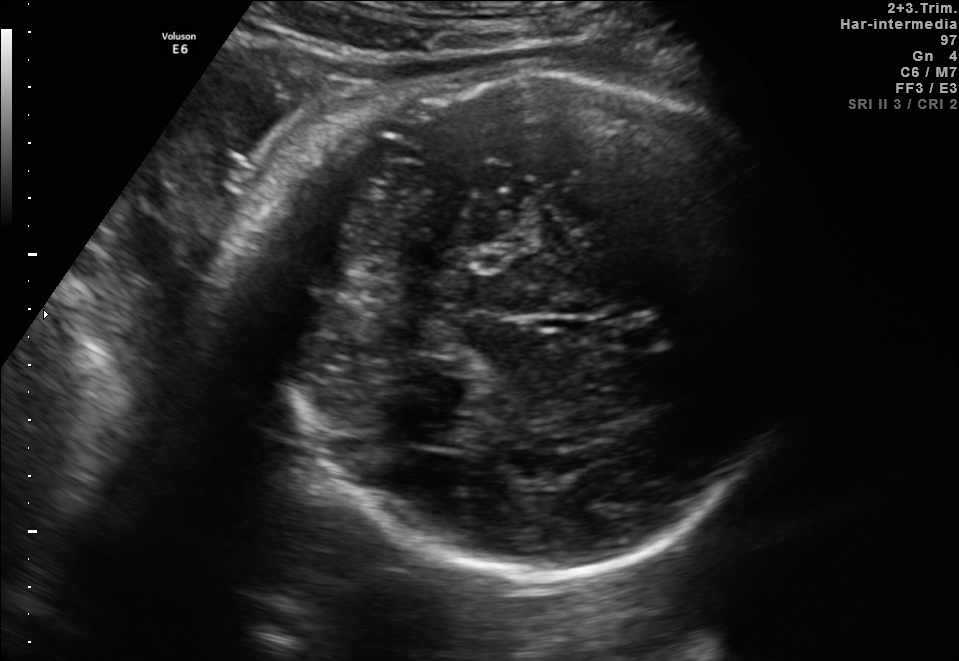
Fetal brain, trans-cerebellum plane. Where is the fetal head?

Head bounding box: [270,64,789,579]